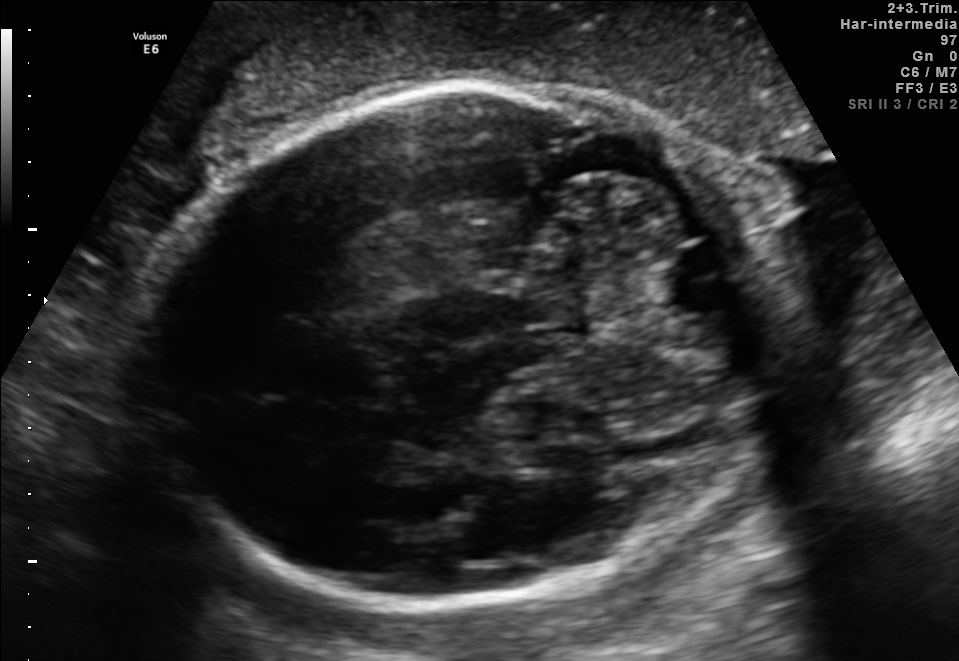
This is a 2D ultrasound frame. Does it show fetal abdomen, fetal brain, fetal femur, fetal thorax, maternal cervix, or other? If it's fetal brain and one of the three standard brain planes (trans-thalamic, trans-cerebellum, trans-ventricular), name which.

Fetal brain (trans-cerebellum plane)